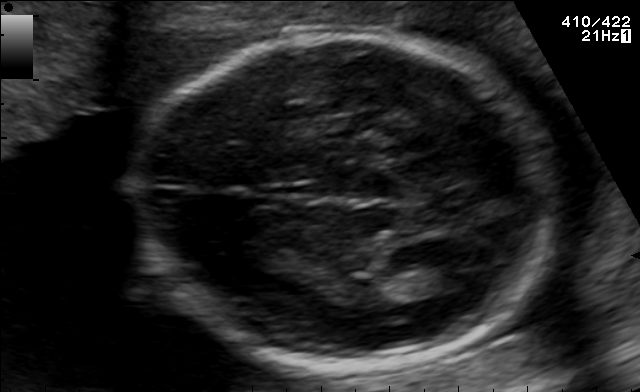
Fetal brain, trans-thalamic plane. Locate the fetal head and, if visible, the cavum septum pellucidum (CSP) and lateral ventricle (LV). Give bounding boxes as [x1,y1,x2,y2].

Head: [130,34,559,366]
Lateral ventricle: [411,247,496,300]